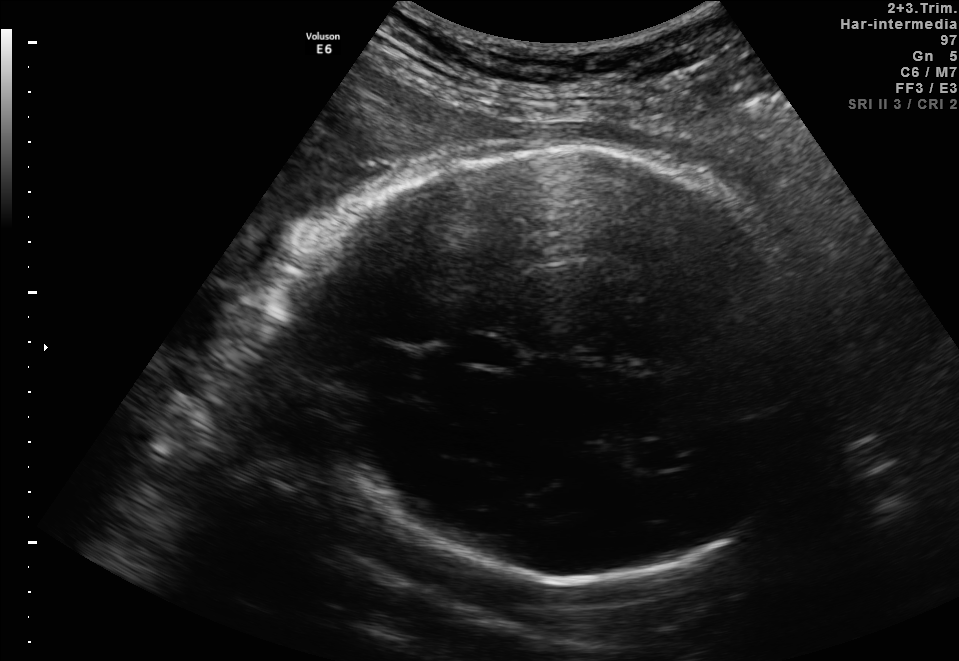
Fetal brain, trans-thalamic plane. Where is the lateral ventricle?

Lateral ventricle bounding box: [633,438,685,473]